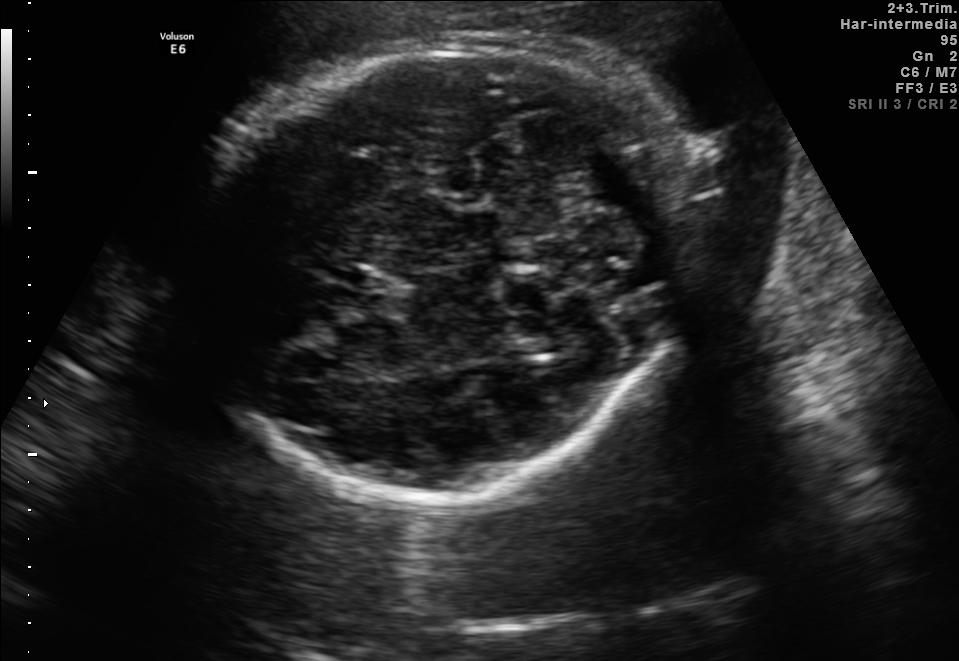
In this fetal brain, trans-cerebellum plane, give the bounding box of the fetal head.

[193,41,690,496]